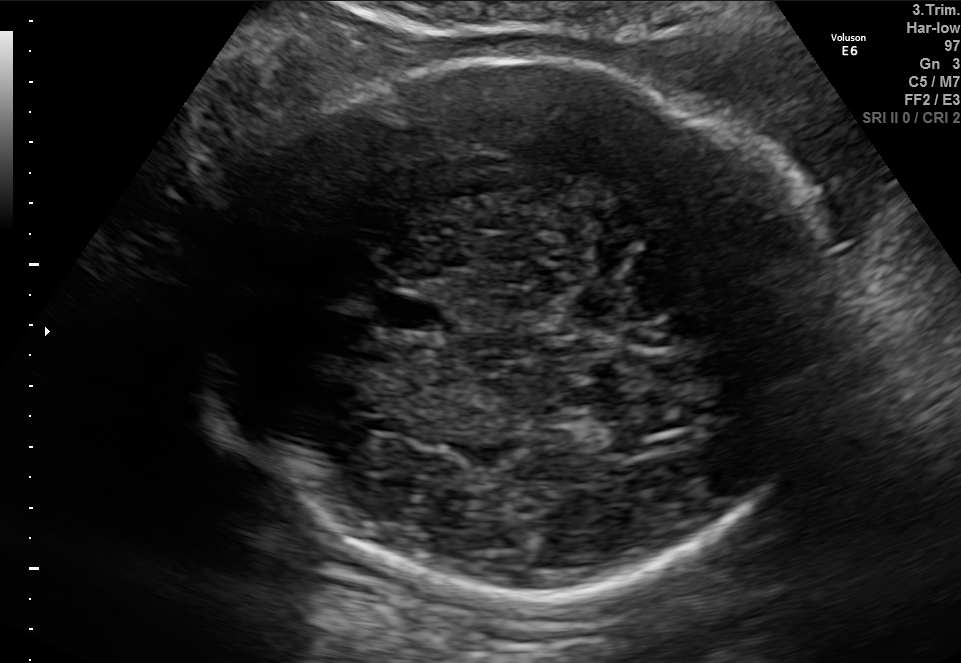
Fetal brain, trans-thalamic plane. Locate the cavum septum pellucidum.

CSP: [376,292,453,332]